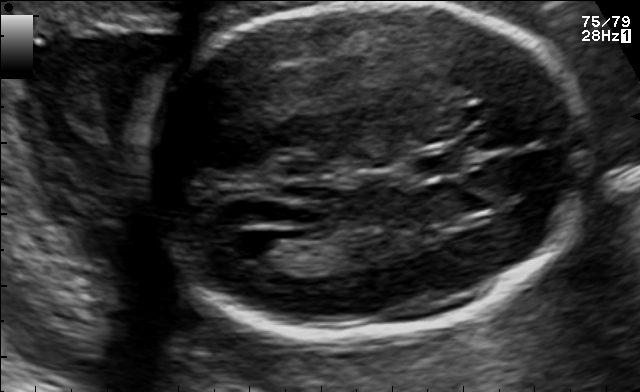
In this fetal brain, trans-ventricular plane, give the bounding box of the cavum septum pellucidum.

[396,138,485,184]